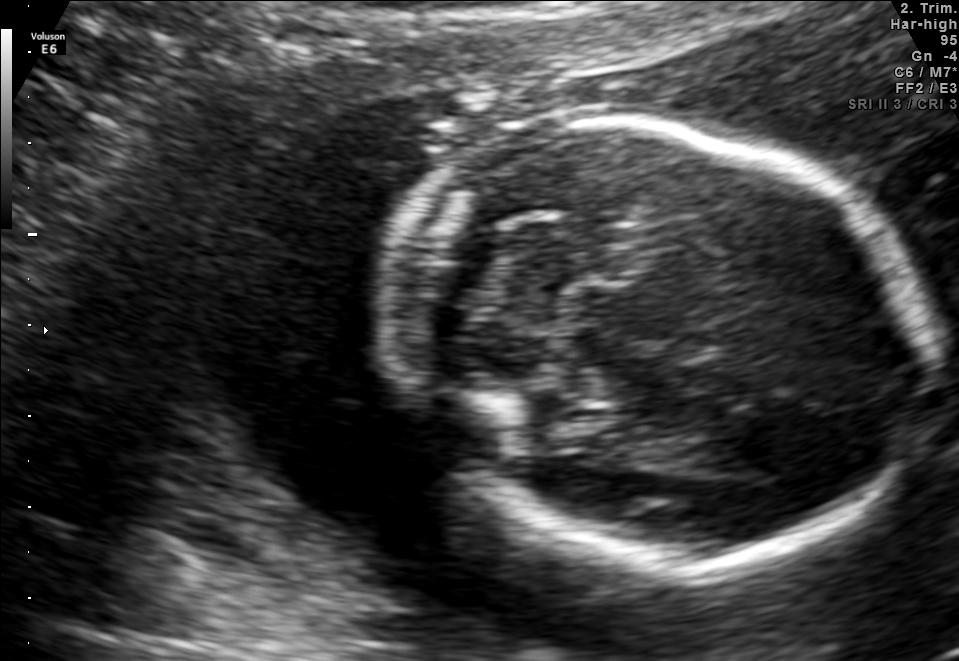
In this fetal brain, trans-cerebellum plane, give bounding boxes for the head outline, cavum septum pellucidum (CSP), and lateral ventricle (LV), where visible.

Head: [387,124,928,559]